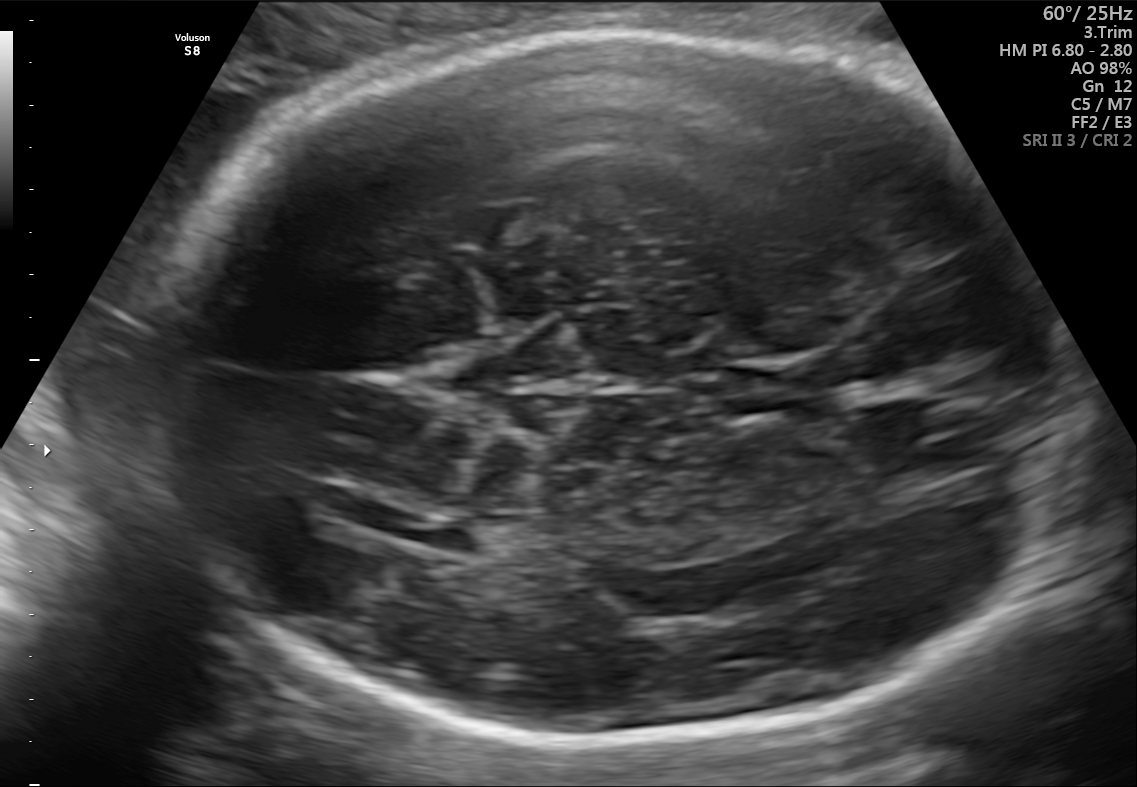
Fetal brain, trans-ventricular plane. Give [x1,y1,x2,y2] bounding boxes for each visible structure among: fetal head, CSP, LV.

Head: [139,25,1053,750]
CSP: [731,369,805,416]